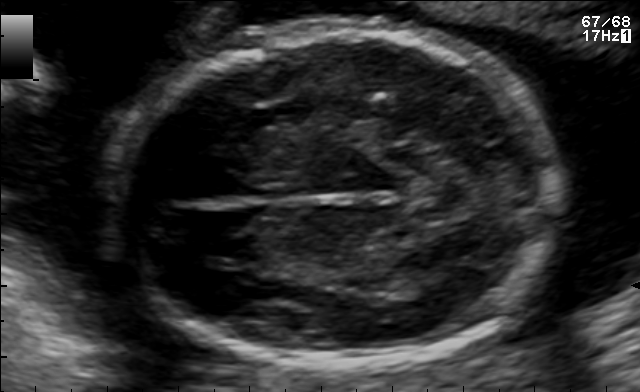
In this fetal brain, trans-thalamic plane, give bounding boxes for the head outline, cavum septum pellucidum (CSP), and lateral ventricle (LV), where visible.

Head: [107,32,556,362]